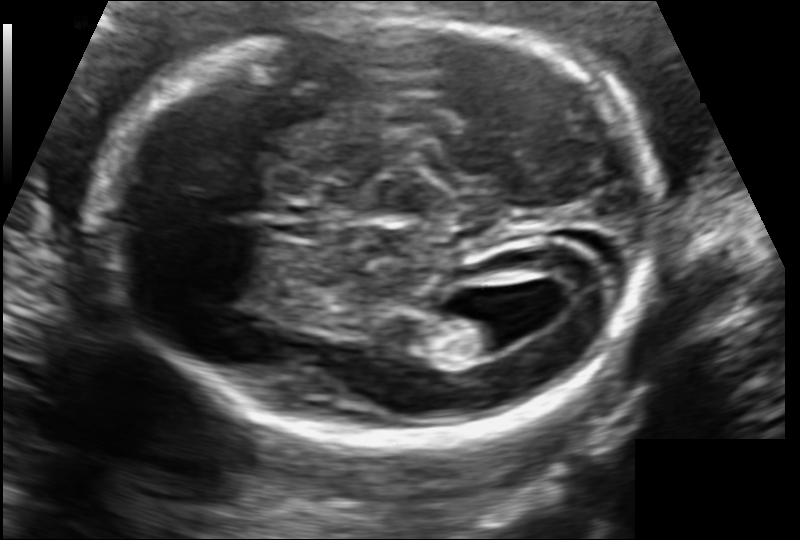
Fetal head ultrasound. Image width: 87.0 mm. Locate the fetal head and, if visible, the cavum septum pellucidum (CSP) and lateral ventricle (LV). Give bounding boxes as [x1,y1,x2,y2].

Head: [111,20,659,440]
Lateral ventricle: [434,295,533,369]